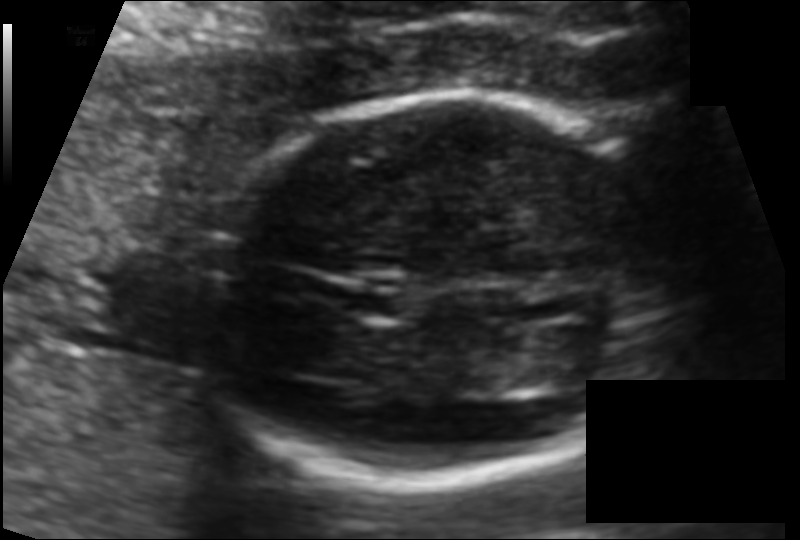
Fetal head ultrasound. Image width: 80.0 mm. Locate the fetal head.

Head: [191,95,687,486]